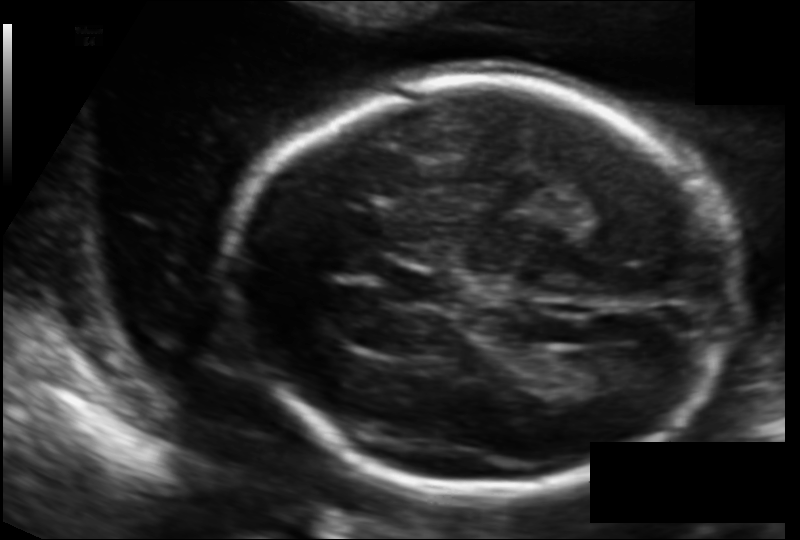
Fetal head ultrasound. Image width: 100.4 mm. Where is the lateral ventricle?

Lateral ventricle bounding box: [565,348,640,394]